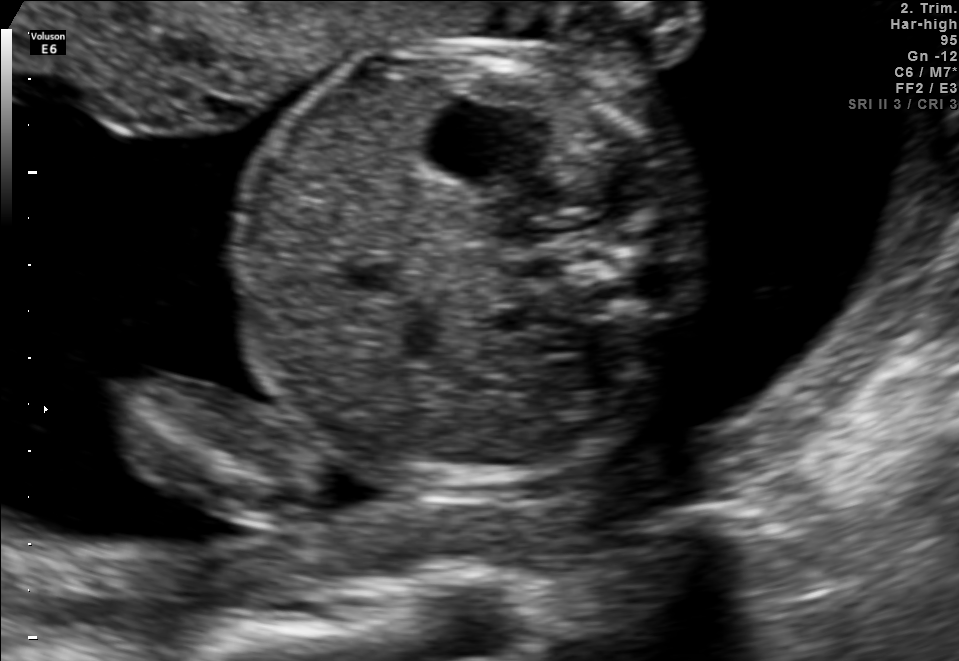
Classify this ultrasound image as one of these — fetal abdomen, fetal brain, fetal femur, fetal thorax, maternal cervix, or other. If it's fetal brain and one of the three standard brain planes (trans-thalamic, trans-cerebellum, trans-ventricular), name which.

Fetal abdomen